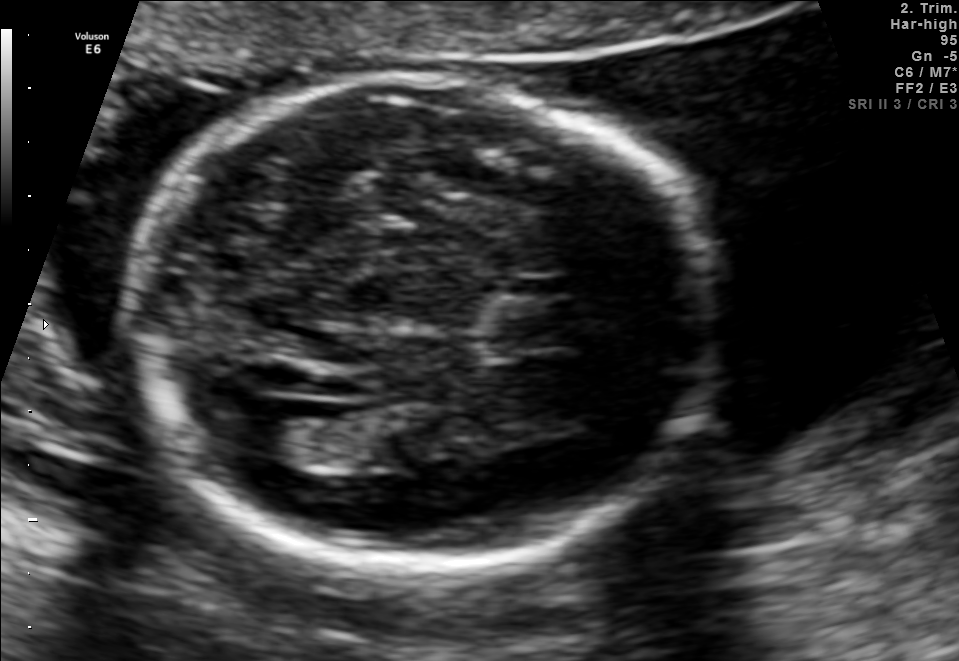
In this fetal brain, trans-ventricular plane, give the bounding box of the fetal head.

[117,80,724,579]